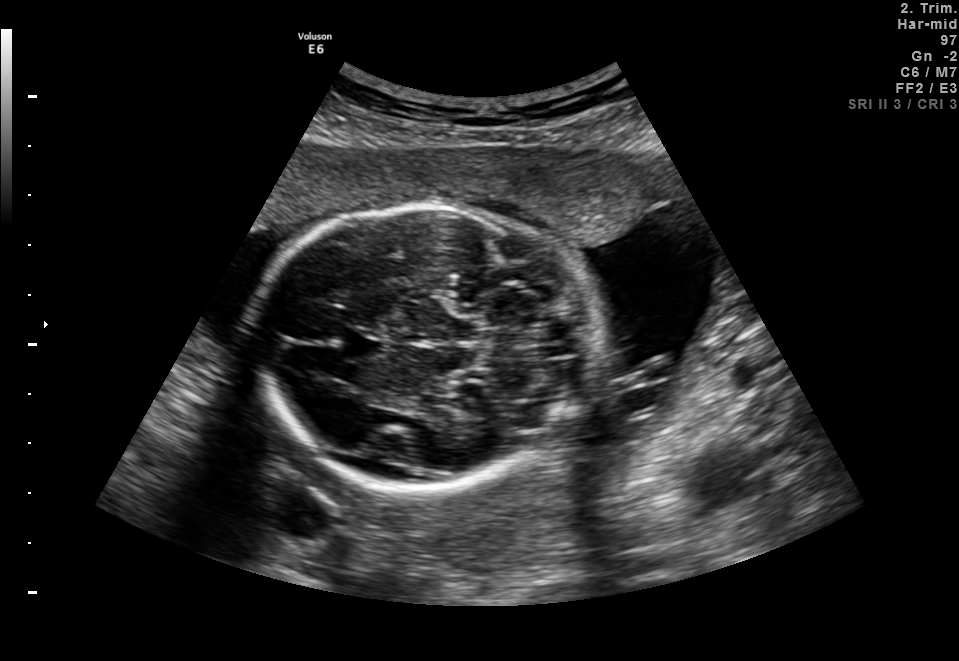
Fetal brain, trans-cerebellum plane. Where is the fetal head?

Head bounding box: [254,202,595,491]